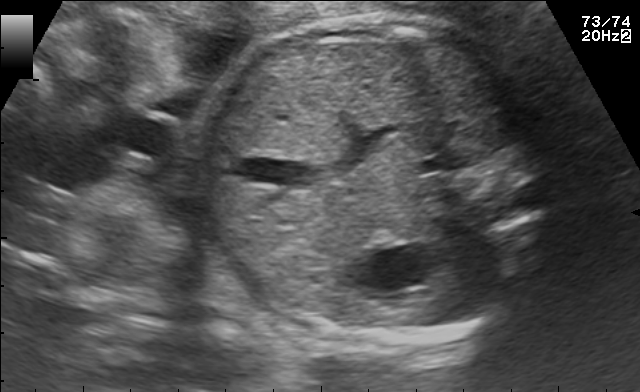
Which standard ultrasound plane is shown: fetal abdomen, fetal brain, fetal femur, fetal thorax, maternal cervix, or other? If it's fetal brain and one of the three standard brain planes (trans-thalamic, trans-cerebellum, trans-ventricular), name which.

Fetal abdomen